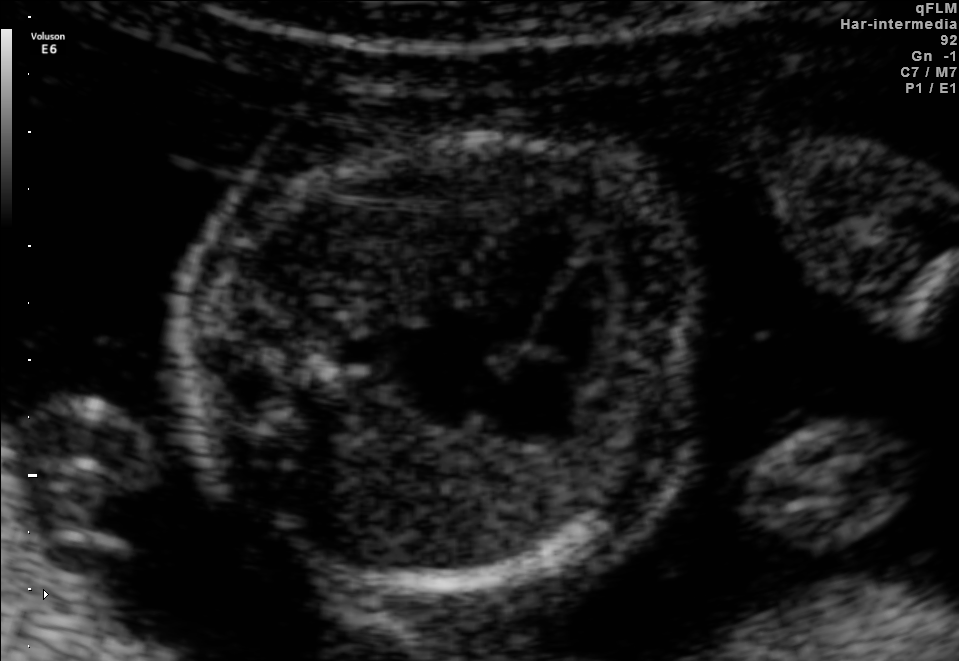
Which standard ultrasound plane is shown: fetal abdomen, fetal brain, fetal femur, fetal thorax, maternal cervix, or other? If it's fetal brain and one of the three standard brain planes (trans-thalamic, trans-cerebellum, trans-ventricular), name which.

Fetal thorax